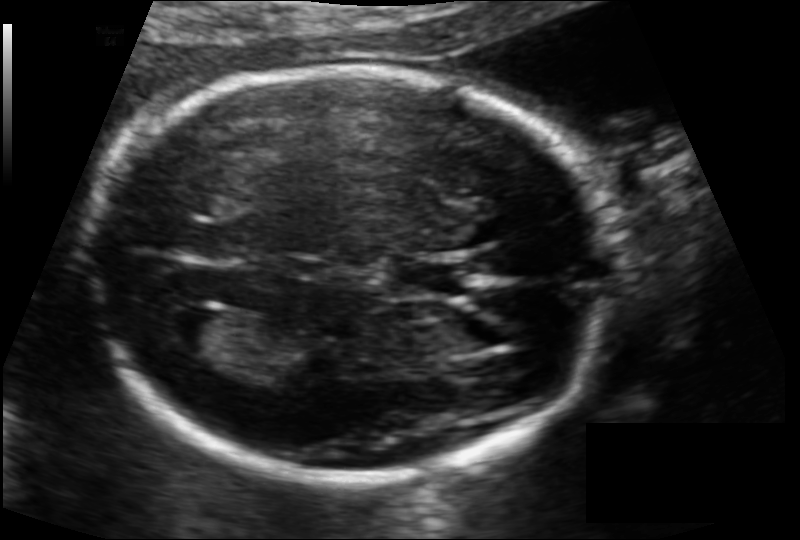
Fetal head ultrasound. Image width: 91.1 mm. Where is the cavum septum pellucidum?

CSP bounding box: [388,257,469,297]